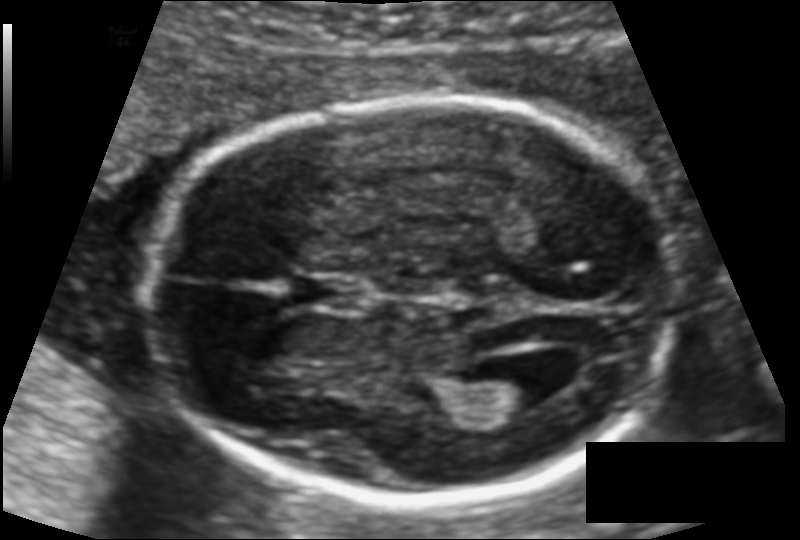
Fetal head ultrasound. Image width: 90.3 mm. Where is the cavum septum pellucidum?

CSP bounding box: [292,275,364,310]